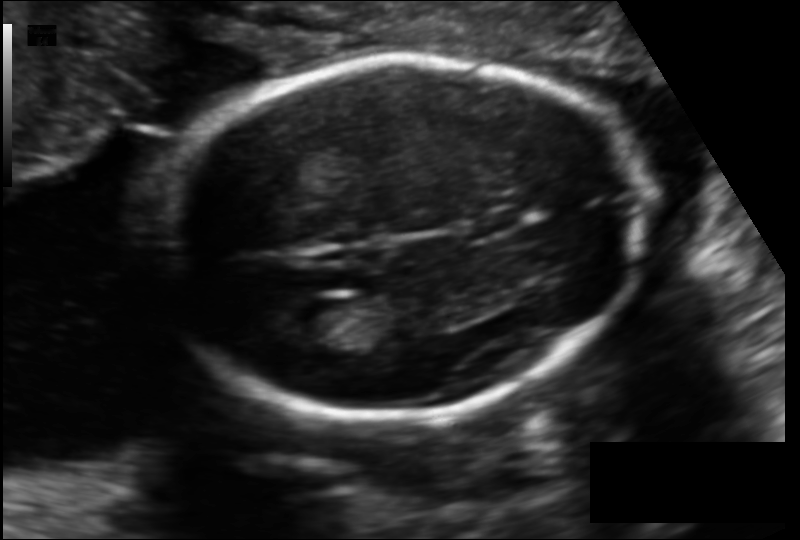
Fetal head ultrasound. Image width: 102.8 mm. Where is the lateral ventricle?

Lateral ventricle bounding box: [279,299,344,342]